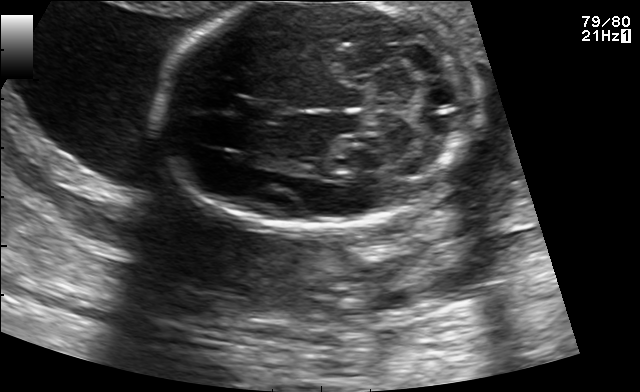
Fetal brain, trans-cerebellum plane. Give [x1,y1,x2,y2] bounding boxes for each visible structure among: fetal head, CSP, LV.

Head: [156,3,483,228]
CSP: [236,97,287,125]